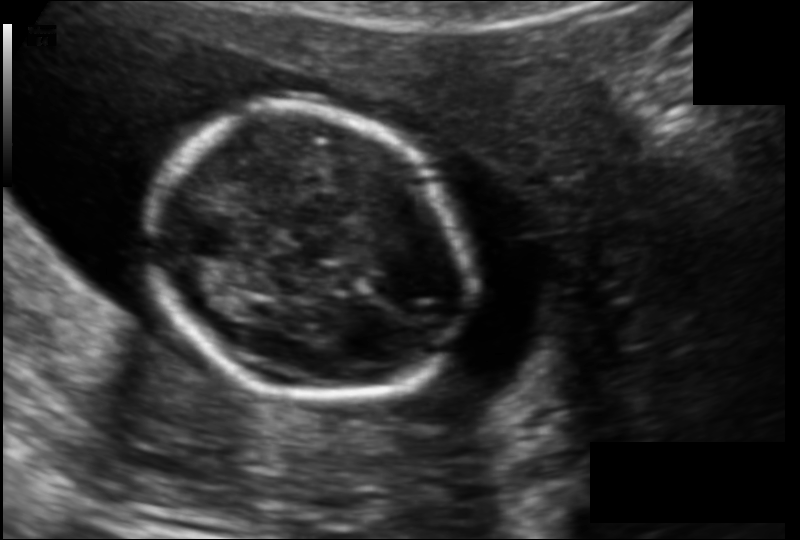
Fetal head ultrasound. Image width: 98.4 mm. Locate the fetal head and, if visible, the cavum septum pellucidum (CSP) and lateral ventricle (LV). Give bounding boxes as [x1,y1,x2,y2].

Head: [153,112,473,402]